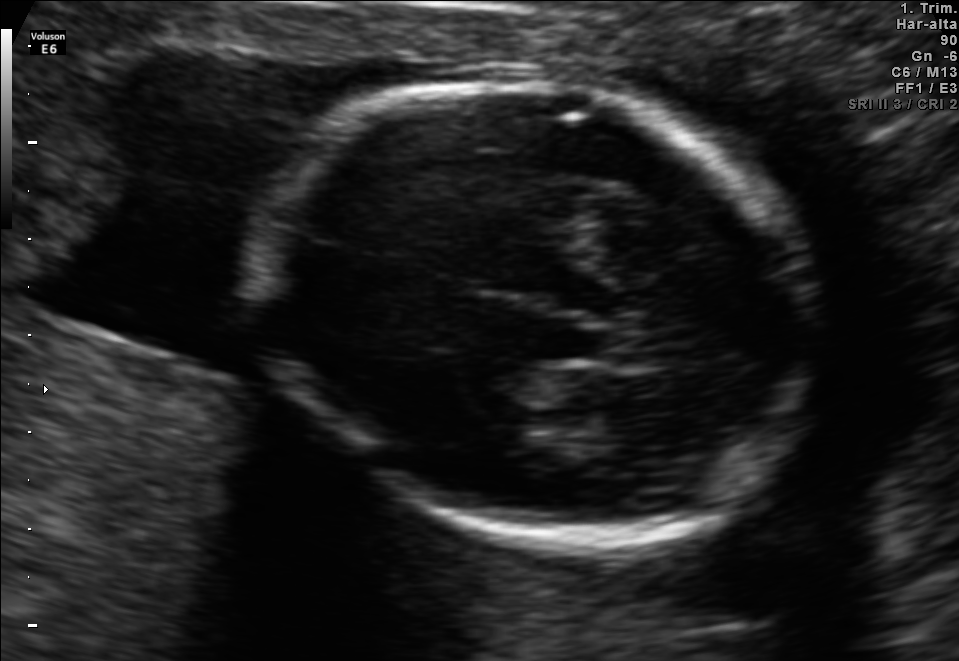
Fetal brain, trans-thalamic plane. Locate the fetal head and, if visible, the cavum septum pellucidum (CSP) and lateral ventricle (LV). Give bounding boxes as [x1,y1,x2,y2].

Head: [252,79,817,532]